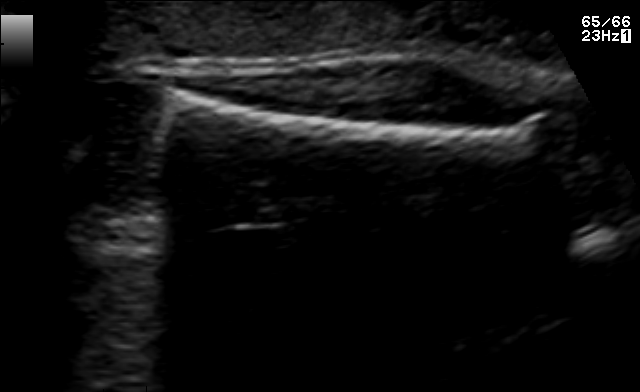
Identify the standard plane in this ultrasound image: fetal abdomen, fetal brain, fetal femur, fetal thorax, maternal cervix, or other. If it's fetal brain and one of the three standard brain planes (trans-thalamic, trans-cerebellum, trans-ventricular), name which.

Fetal femur